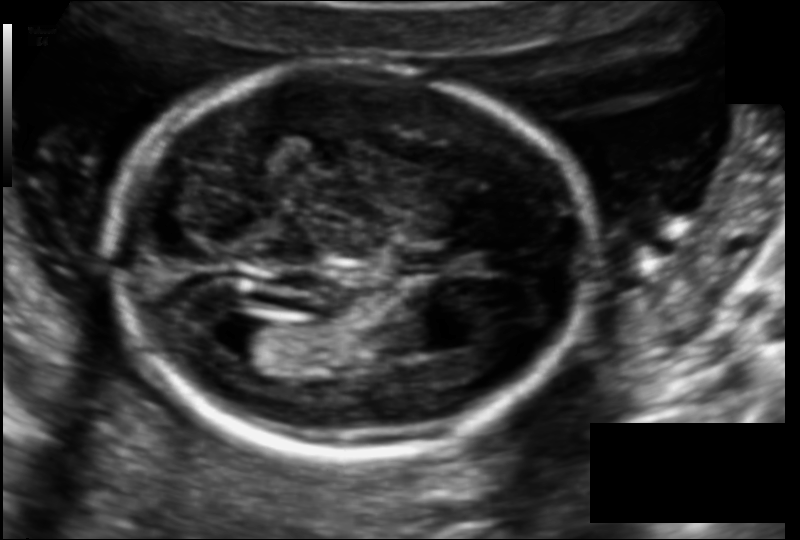
Fetal head ultrasound. Image width: 91.5 mm. Locate the fetal head.

Head: [111,63,594,454]